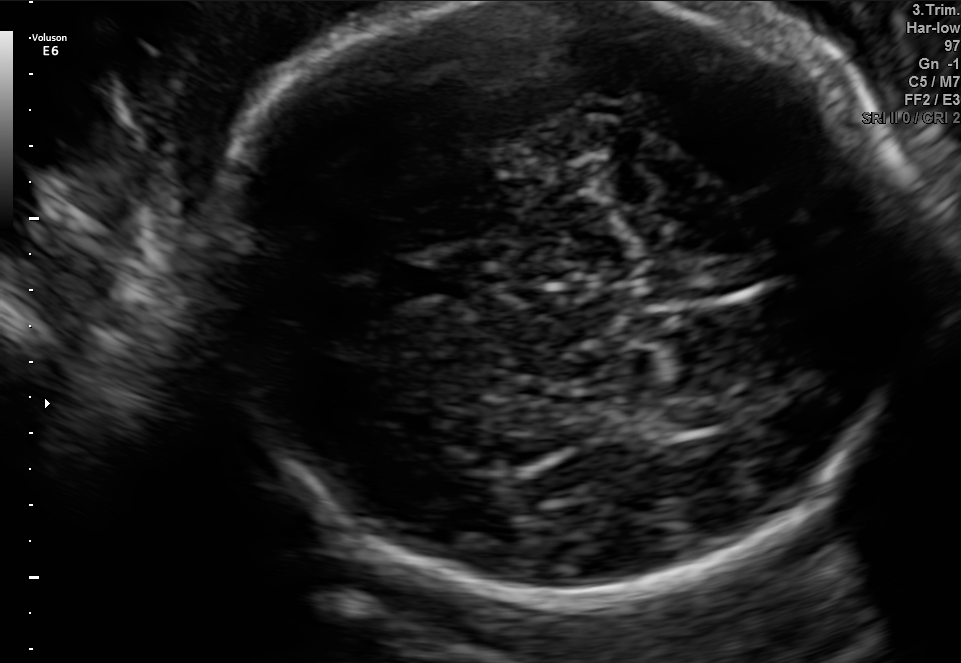
Fetal brain, trans-thalamic plane. Locate the lateral ventricle.

Lateral ventricle: [654,393,727,439]